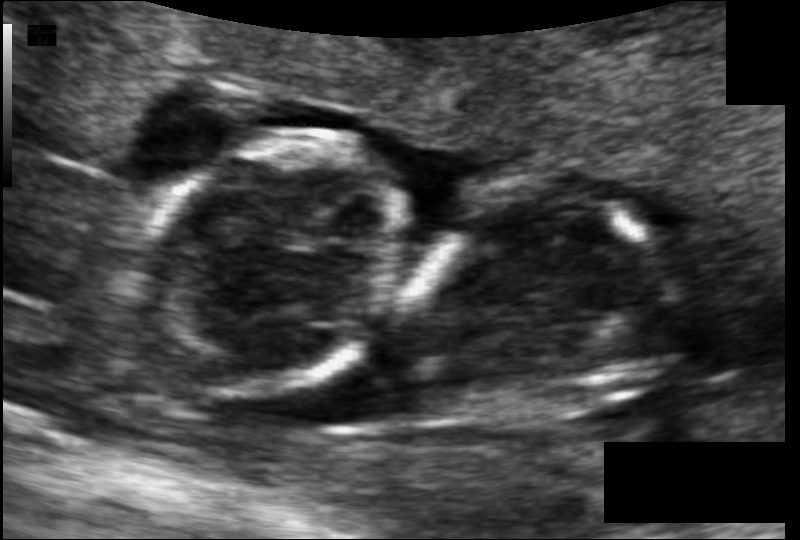
Estimate the fetal head circumference from this 2D ultrasound.

Head circumference: 76.3 mm (image width 68.1 mm).